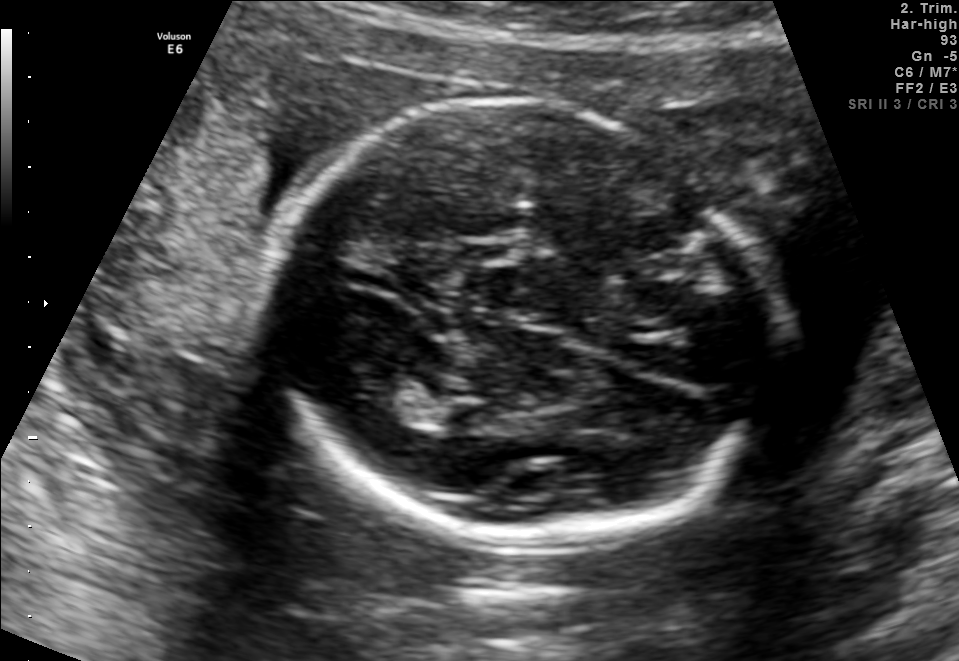
In this fetal brain, trans-thalamic plane, give bounding boxes for the head outline, cavum septum pellucidum (CSP), and lateral ventricle (LV), where visible.

Head: [269,93,782,532]
Lateral ventricle: [364,375,456,432]